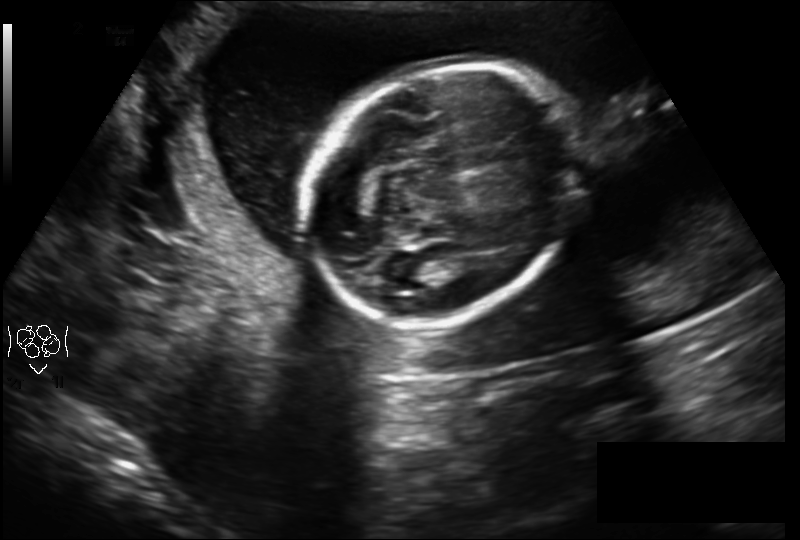
In this fetal head ultrasound, give bounding boxes for the head outline, cavum septum pellucidum (CSP), and lateral ventricle (LV), where visible. Image width: 167.6 mm.

Head: [306,64,582,321]